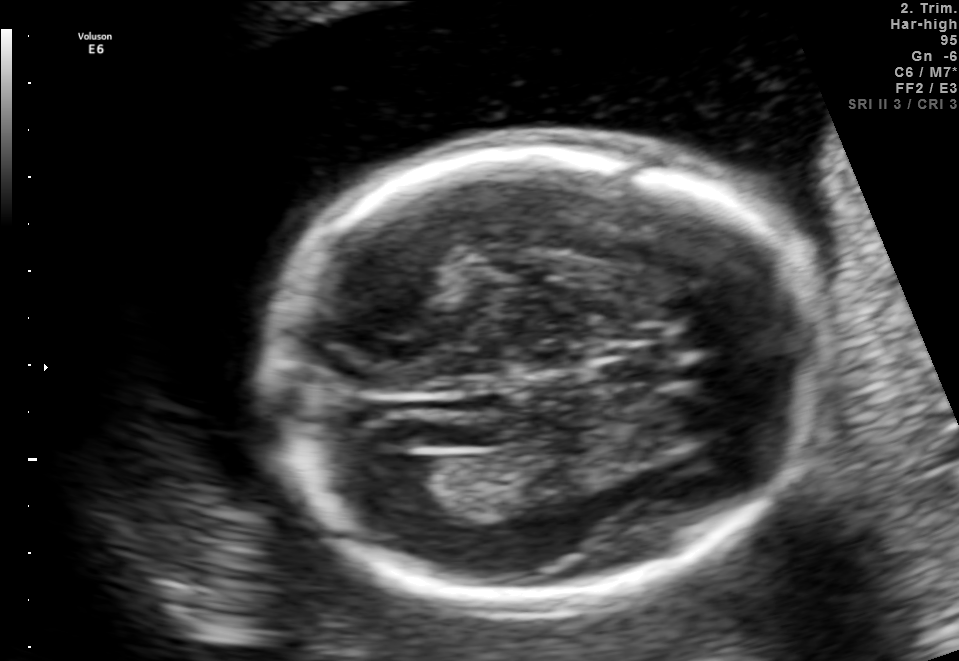
Identify the standard plane in this ultrasound image: fetal abdomen, fetal brain, fetal femur, fetal thorax, maternal cervix, or other. If it's fetal brain and one of the three standard brain planes (trans-thalamic, trans-cerebellum, trans-ventricular), name which.

Fetal brain (trans-ventricular plane)